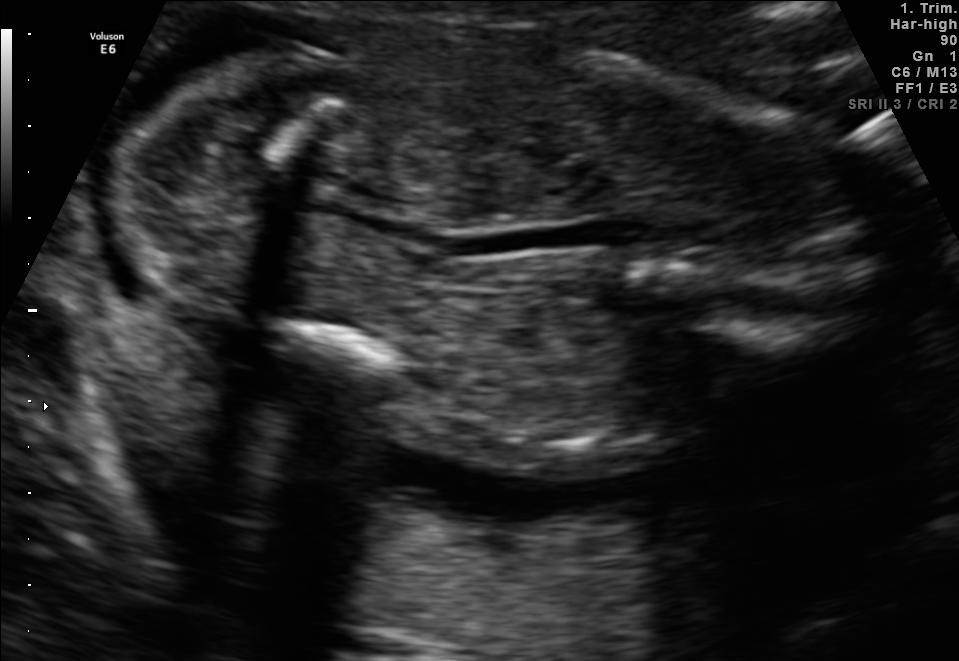
Classify this ultrasound image as one of these — fetal abdomen, fetal brain, fetal femur, fetal thorax, maternal cervix, or other. If it's fetal brain and one of the three standard brain planes (trans-thalamic, trans-cerebellum, trans-ventricular), name which.

Other